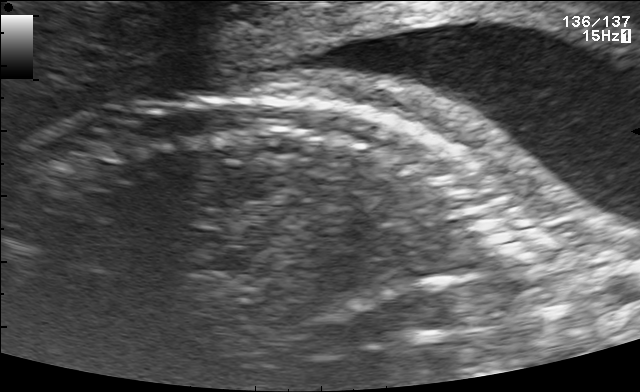
This is a 2D ultrasound frame. Does it show fetal abdomen, fetal brain, fetal femur, fetal thorax, maternal cervix, or other? If it's fetal brain and one of the three standard brain planes (trans-thalamic, trans-cerebellum, trans-ventricular), name which.

Other